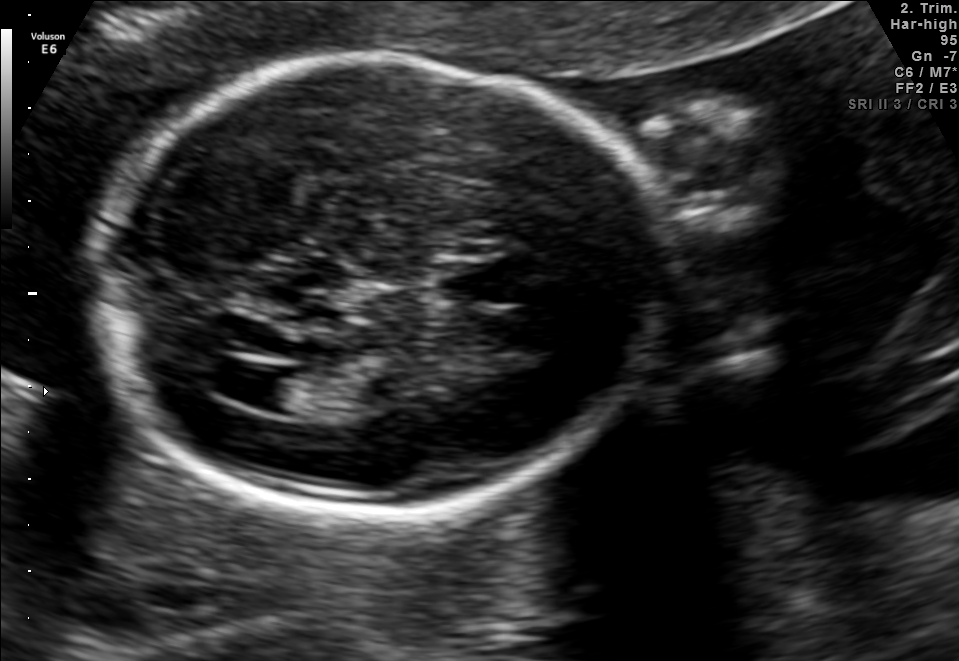
Fetal brain, trans-ventricular plane. Where is the fetal head?

Head bounding box: [84,49,685,522]